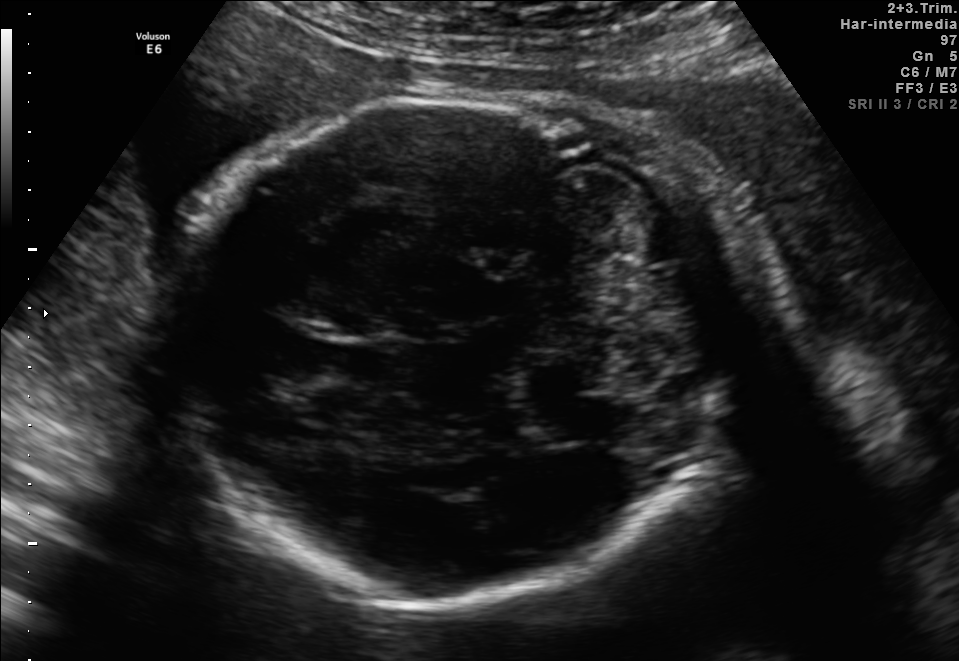
Fetal brain, trans-cerebellum plane. Locate the fetal head.

Head: [166,91,777,596]